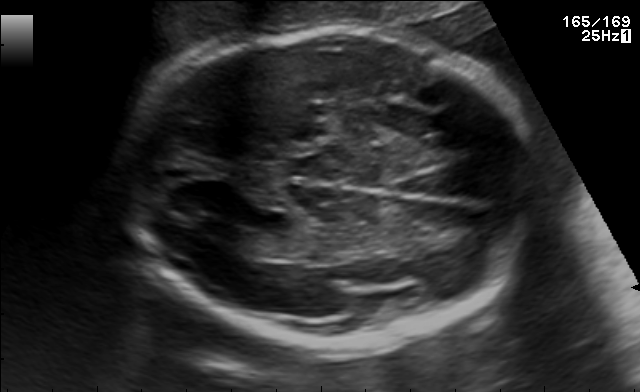
Fetal brain, trans-ventricular plane. Where is the fetal head?

Head bounding box: [114,23,547,350]